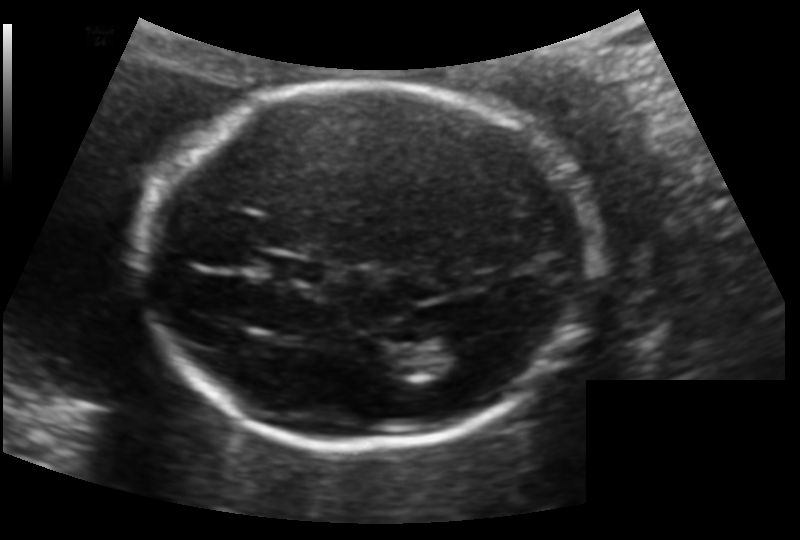
Fetal head ultrasound. Image width: 106.4 mm. Give [x1,y1,x2,y2] bounding boxes for each visible structure among: fetal head, CSP, LV.

Head: [143,83,587,449]
CSP: [263,251,328,290]
Lateral ventricle: [424,329,484,375]